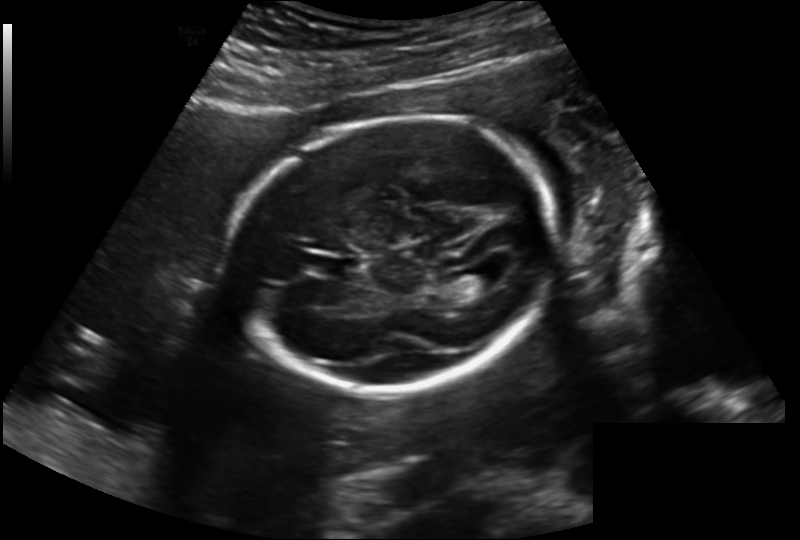
Fetal head ultrasound. Image width: 161.6 mm. Give [x1,y1,x2,y2] bounding boxes for each visible structure among: fetal head, CSP, LV.

Head: [226,117,557,392]
CSP: [315,255,360,279]
Lateral ventricle: [450,257,502,303]